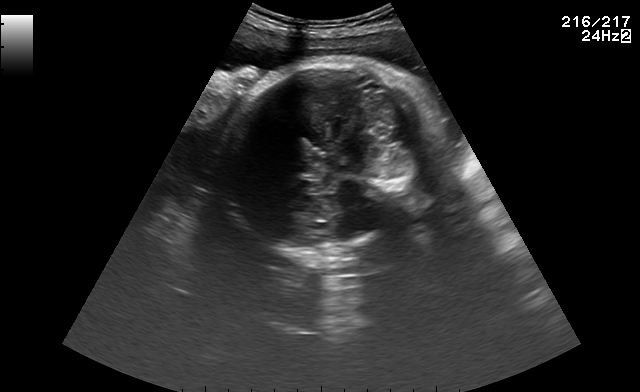
In this fetal brain, trans-cerebellum plane, give bounding boxes for the head outline, cavum septum pellucidum (CSP), and lateral ventricle (LV), where visible.

Head: [216,62,438,248]